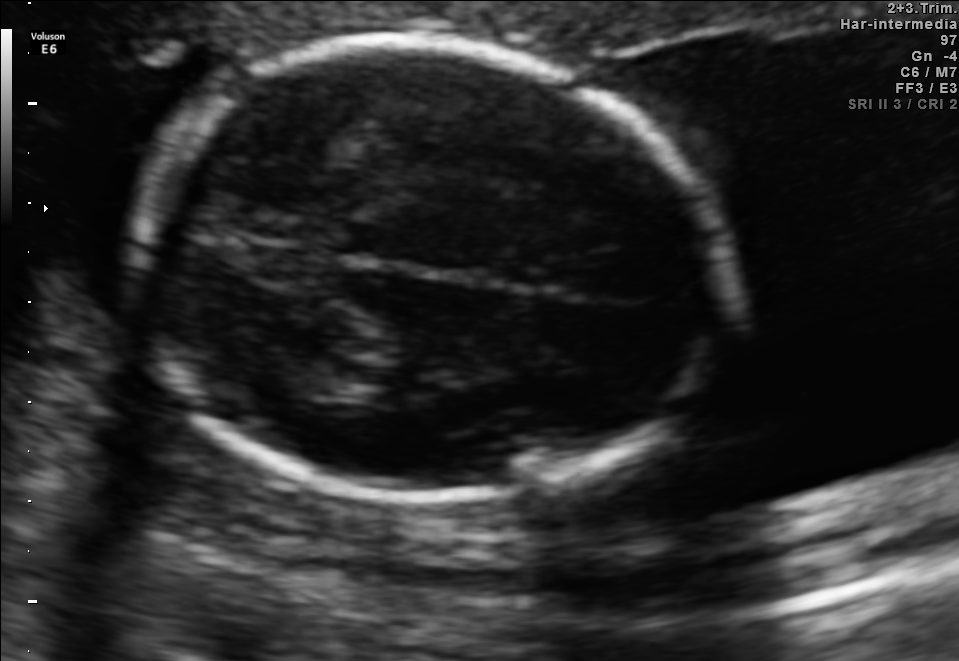
Fetal brain, trans-thalamic plane. Give [x1,y1,x2,y2] bounding boxes for each visible structure among: fetal head, CSP, LV.

Head: [137,41,716,498]